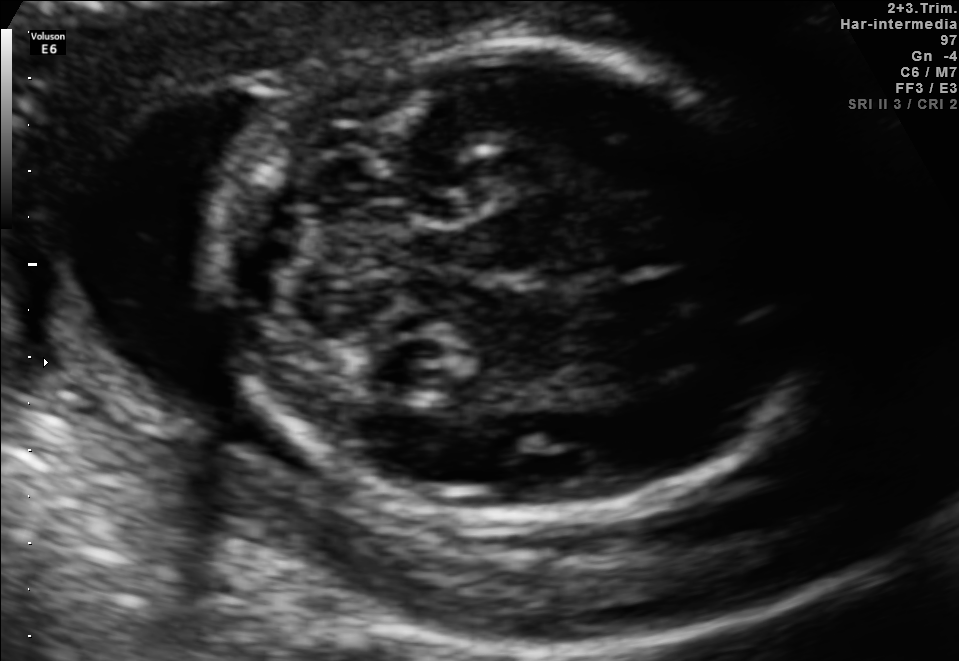
Fetal brain, trans-cerebellum plane. Give [x1,y1,x2,y2] bounding boxes for each visible structure among: fetal head, CSP, LV.

Head: [212,42,831,515]